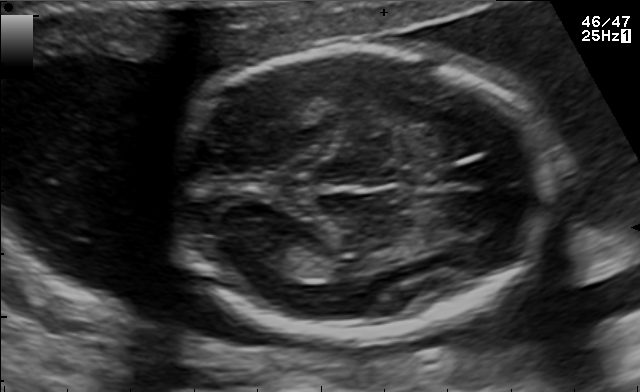
Fetal brain, trans-thalamic plane. Where is the lateral ventricle?

Lateral ventricle bounding box: [231,223,309,278]